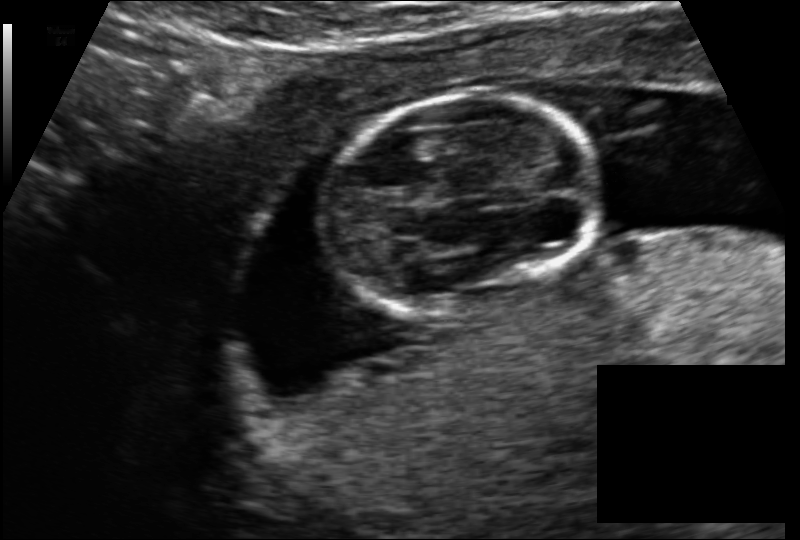
What is the fetal head circumference? Image width is 91.1 mm.

94.3 mm